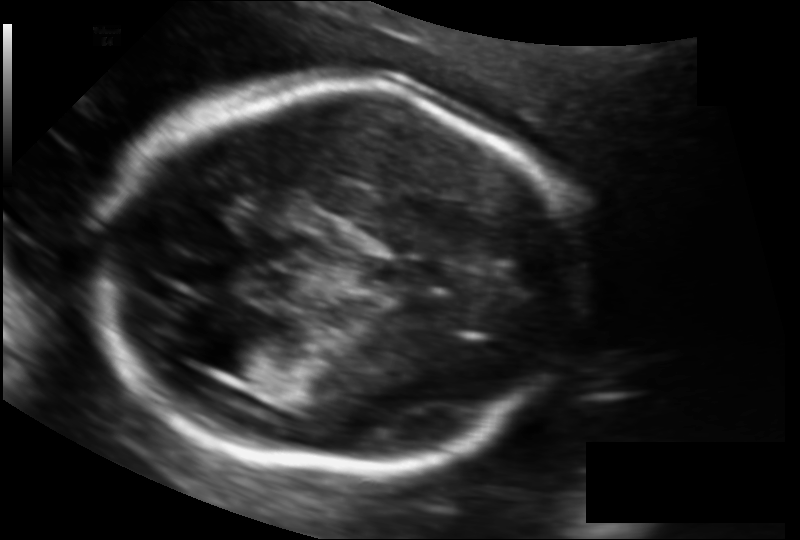
Fetal head ultrasound. Image width: 96.6 mm. Locate the fetal head and, if visible, the cavum septum pellucidum (CSP) and lateral ventricle (LV). Give bounding boxes as [x1,y1,x2,y2].

Head: [92,80,581,468]